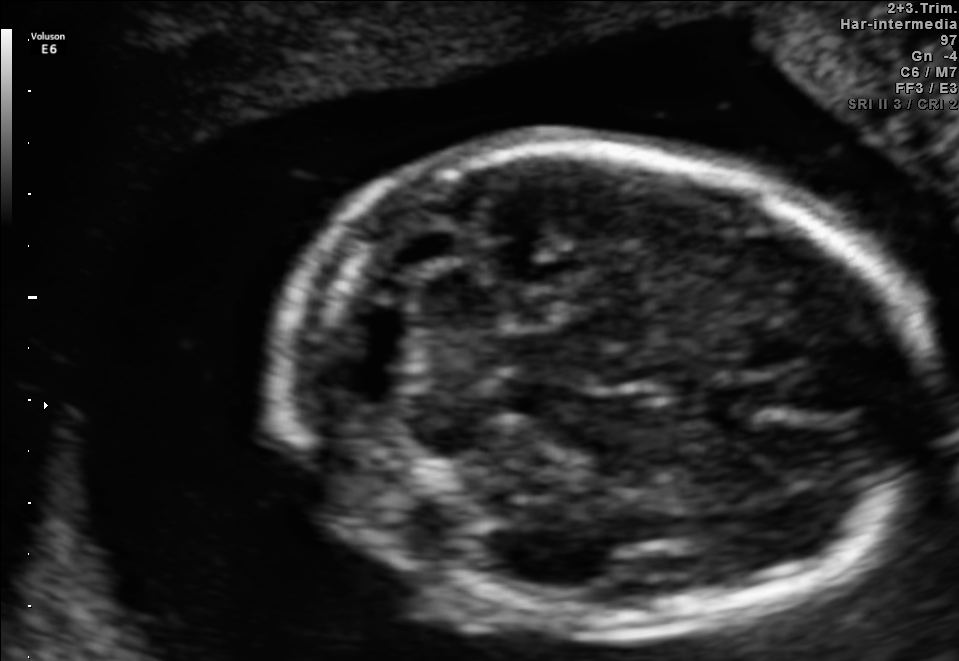
Fetal brain, trans-cerebellum plane. Locate the fetal head.

Head: [272,146,925,637]